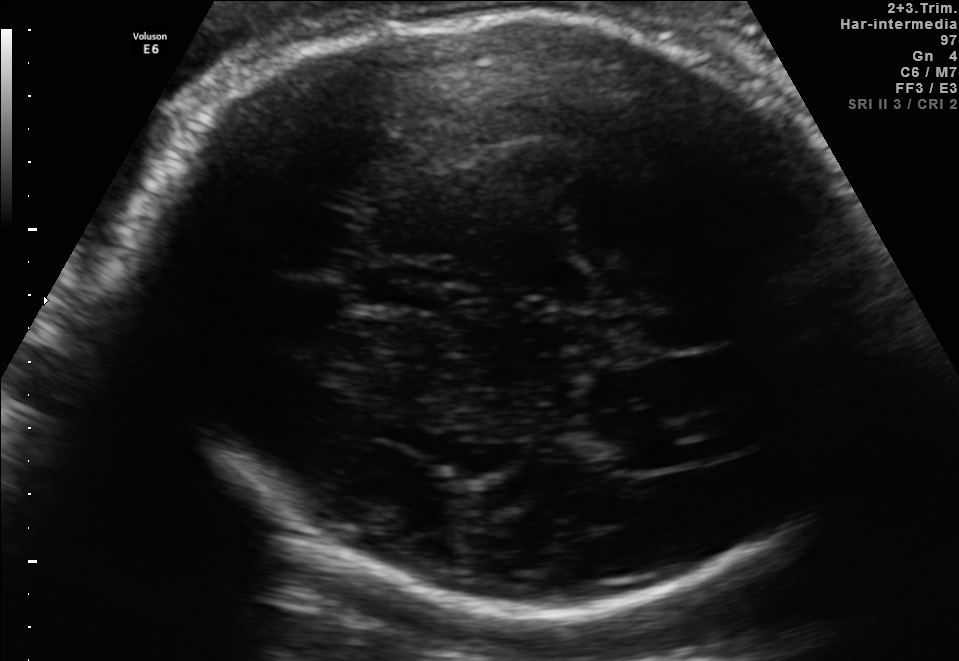
Fetal brain, trans-thalamic plane. Locate the fetal head and, if visible, the cavum septum pellucidum (CSP) and lateral ventricle (LV). Give bounding boxes as [x1,y1,x2,y2].

Head: [137,10,862,615]
CSP: [352,264,443,308]
Lateral ventricle: [593,421,711,476]